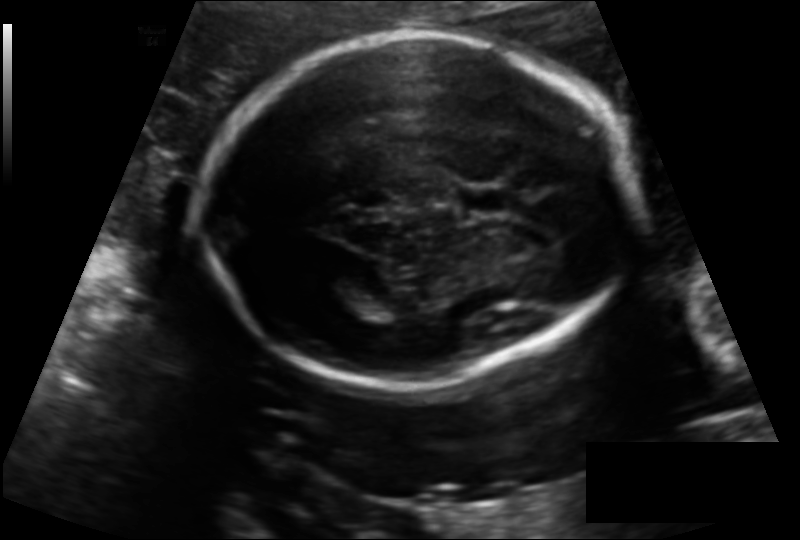
Fetal head ultrasound. Image width: 111.5 mm. Locate the fetal head.

Head: [198,33,631,386]